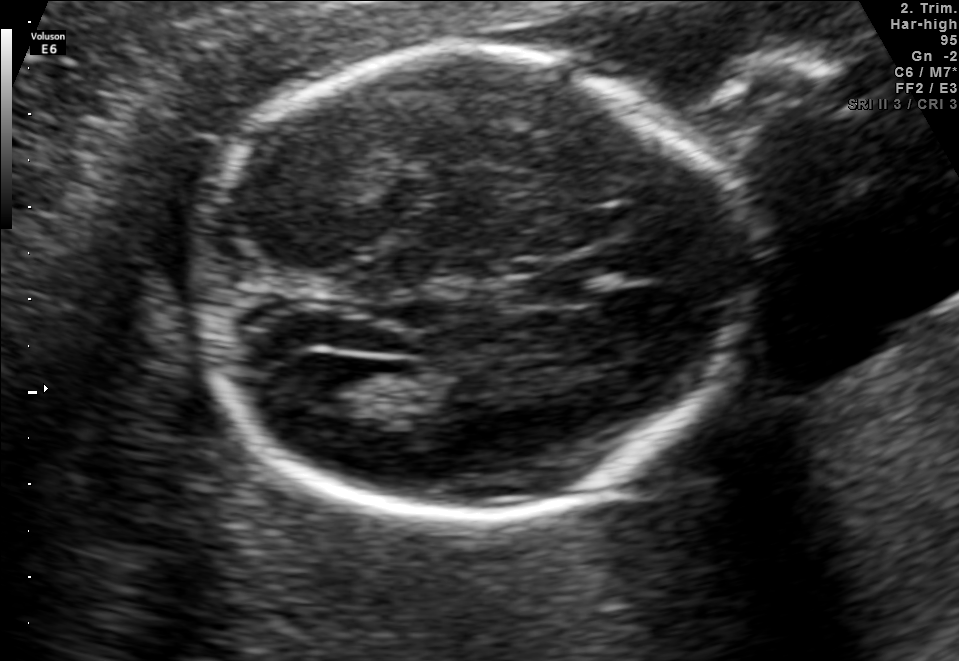
Fetal brain, trans-ventricular plane. Give [x1,y1,x2,y2] bounding boxes for each visible structure among: fetal head, CSP, LV.

Head: [187,38,762,527]
CSP: [501,274,589,305]
Lateral ventricle: [286,349,376,419]